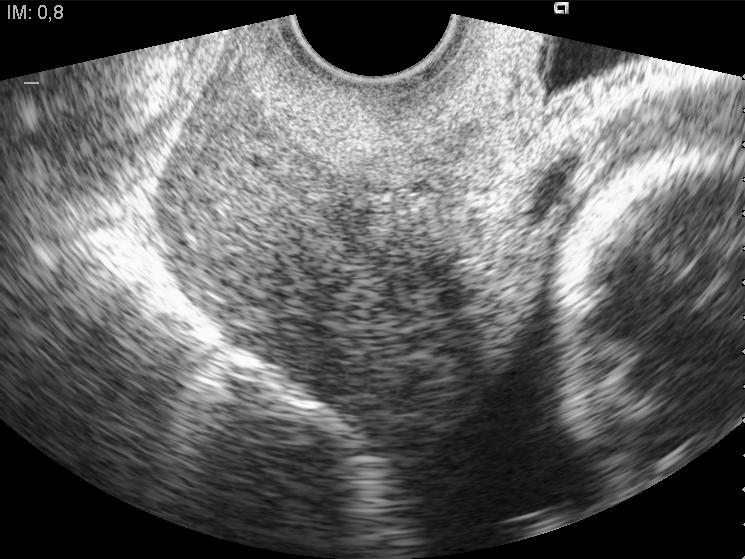
Identify the standard plane in this ultrasound image: fetal abdomen, fetal brain, fetal femur, fetal thorax, maternal cervix, or other. If it's fetal brain and one of the three standard brain planes (trans-thalamic, trans-cerebellum, trans-ventricular), name which.

Maternal cervix